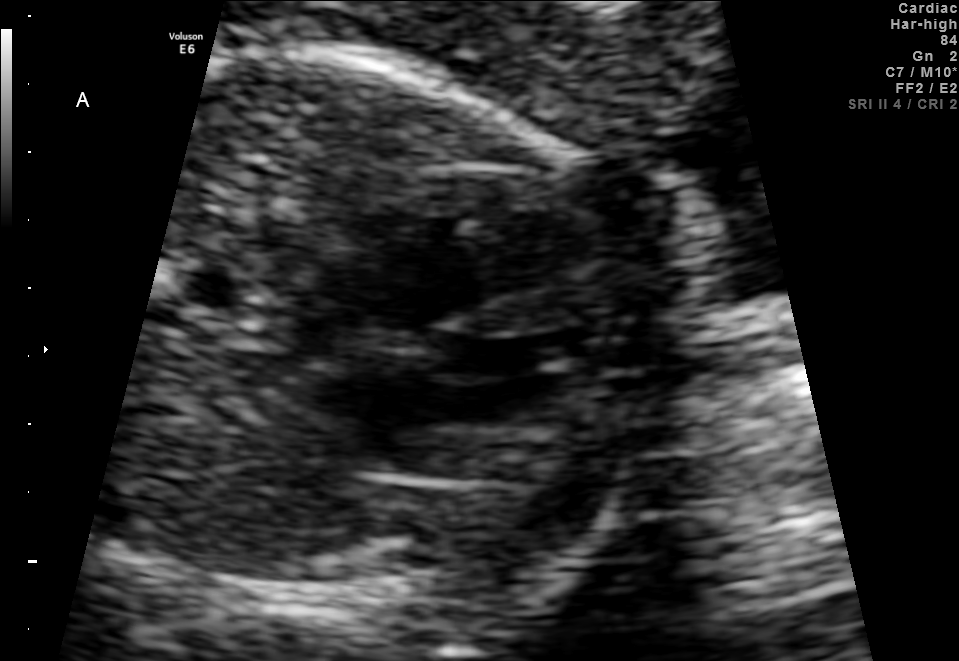
Classify this ultrasound image as one of these — fetal abdomen, fetal brain, fetal femur, fetal thorax, maternal cervix, or other. If it's fetal brain and one of the three standard brain planes (trans-thalamic, trans-cerebellum, trans-ventricular), name which.

Fetal thorax